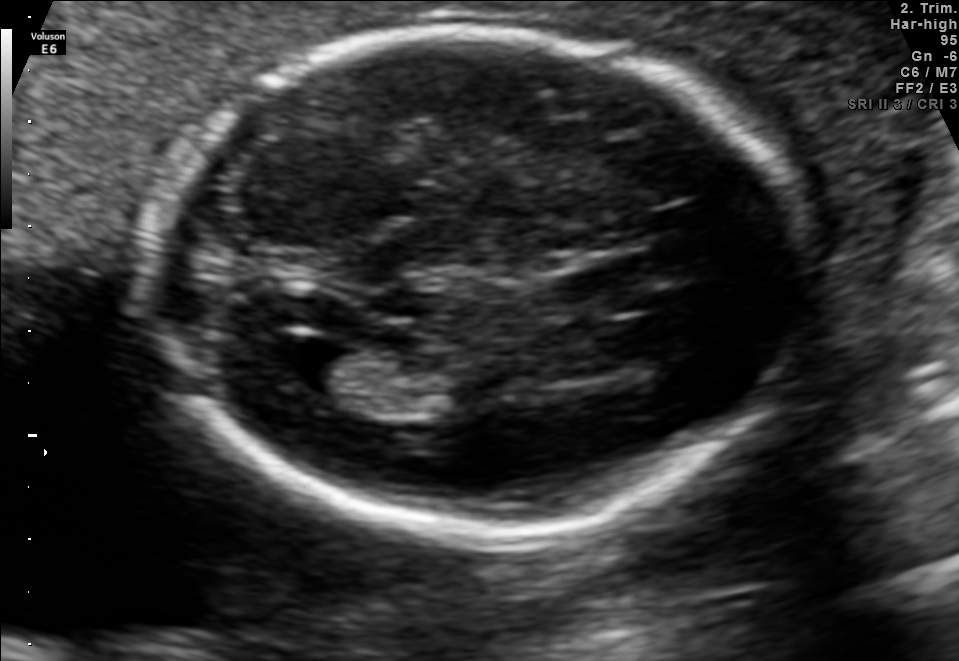
Classify this ultrasound image as one of these — fetal abdomen, fetal brain, fetal femur, fetal thorax, maternal cervix, or other. If it's fetal brain and one of the three standard brain planes (trans-thalamic, trans-cerebellum, trans-ventricular), name which.

Fetal brain (trans-ventricular plane)